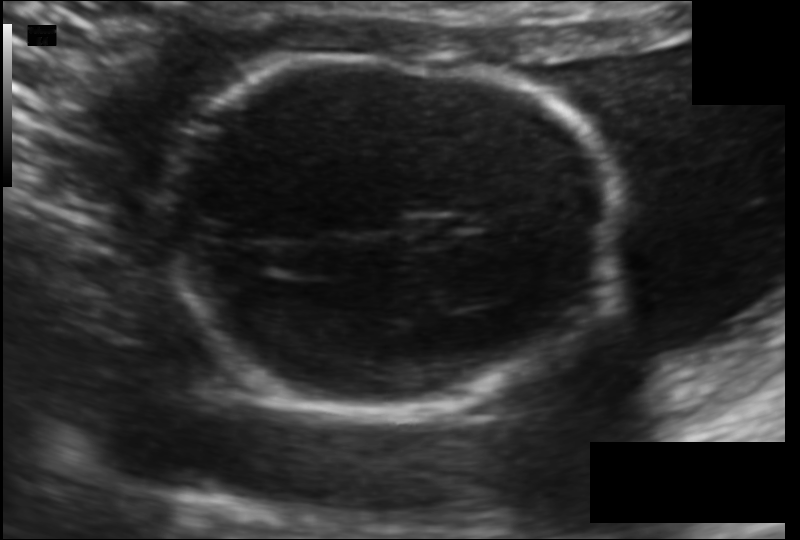
Estimate the fetal head circumference from this 2D ultrasound. Image width: 91.8 mm.

Head circumference: 150.4 mm.